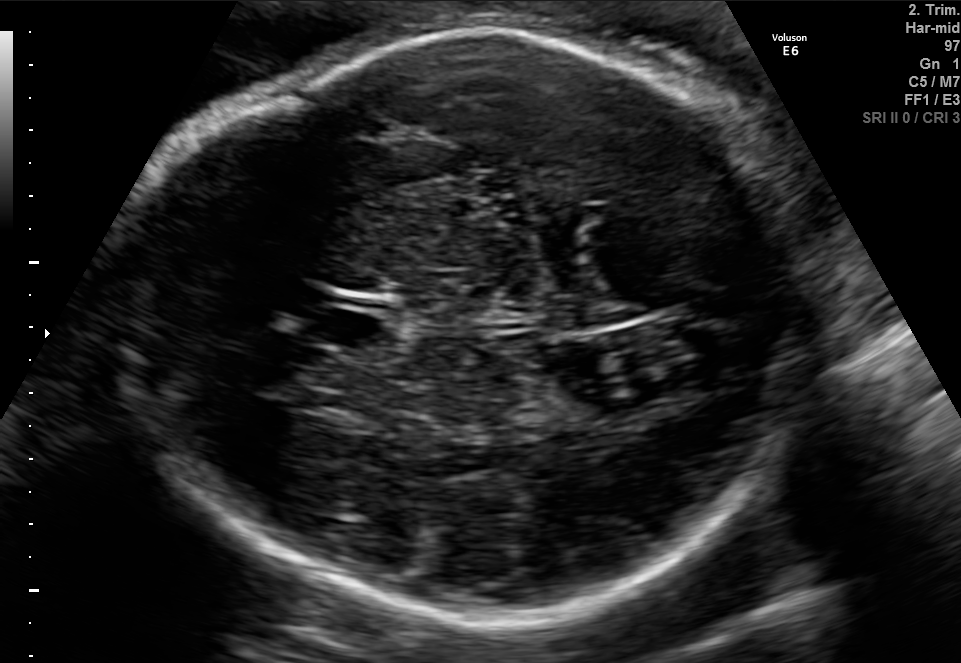
Fetal brain, trans-thalamic plane. Where is the cavum septum pellucidum?

CSP bounding box: [303,300,388,354]